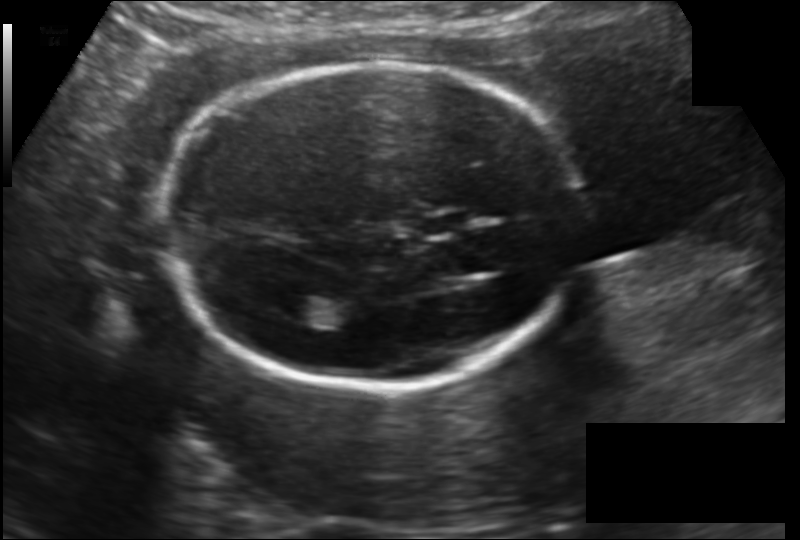
Estimate the fetal head circumference from this 2D ultrasound.

Head circumference: 178.8 mm (image width 118.1 mm).